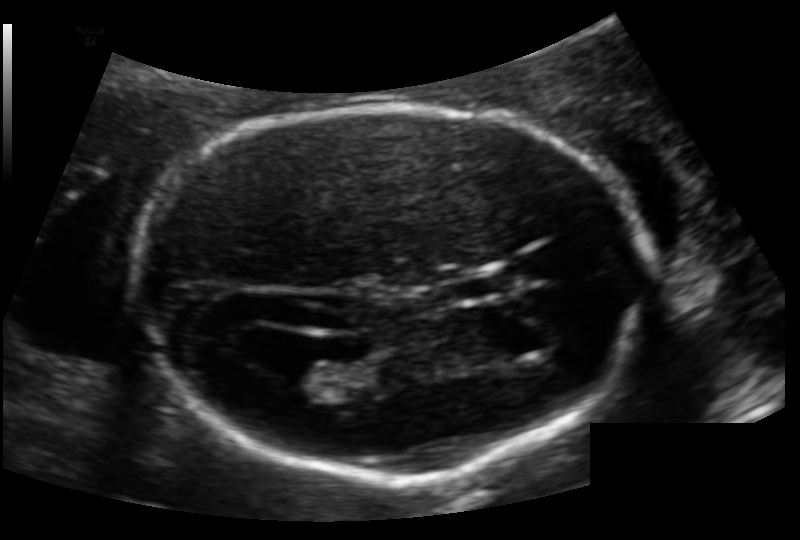
Estimate the fetal head circumference from this 2D ultrasound. Image width: 99.1 mm.

Head circumference: 178.7 mm.